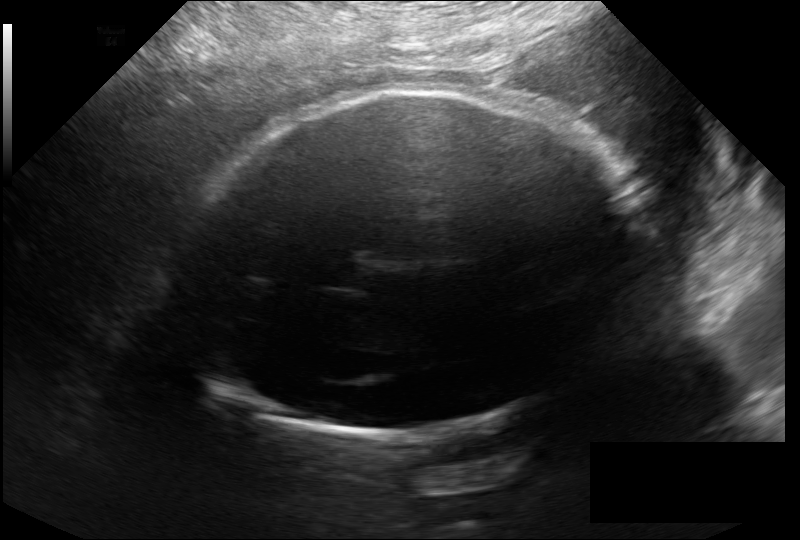
Measure the fetal head circumference shown in this ultrasound image. Image width: 196.9 mm.

Head circumference: 320.0 mm.